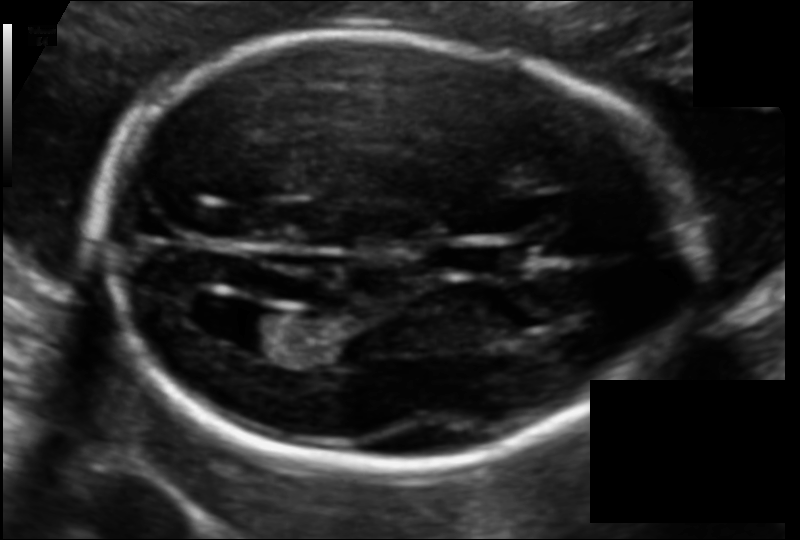
In this fetal head ultrasound, give the bounding box of the cavum septum pellucidum. Image width: 86.6 mm.

[442,244,523,275]